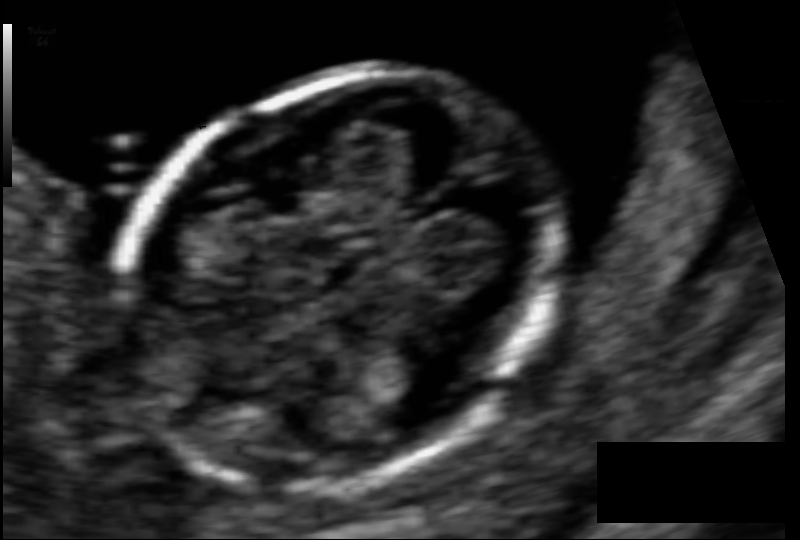
What is the fetal head circumference? Image width is 48.5 mm.

85.0 mm